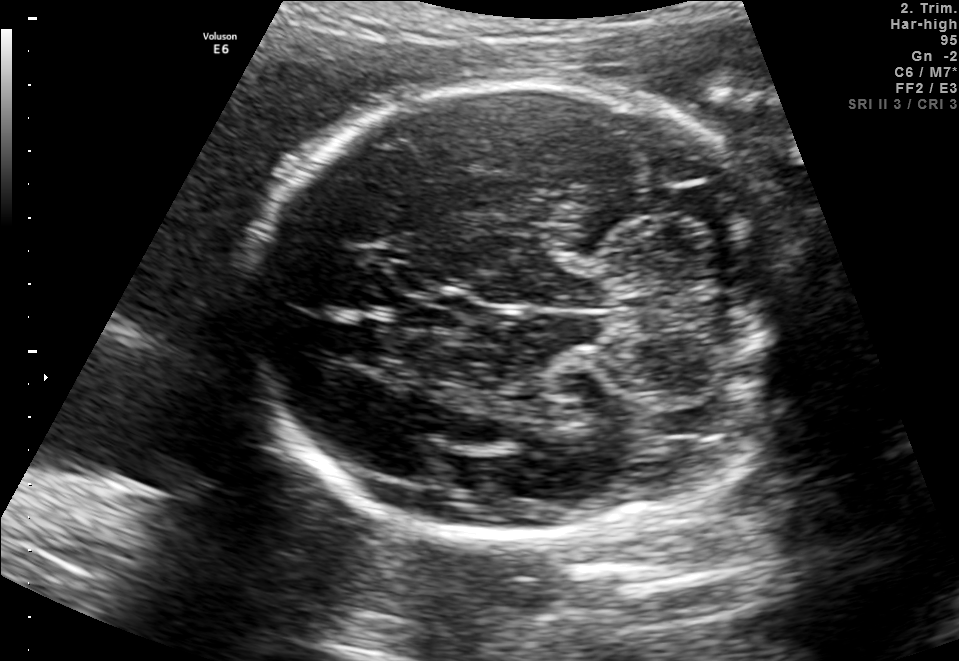
Fetal brain, trans-cerebellum plane. Locate the fetal head.

Head: [247,80,790,539]